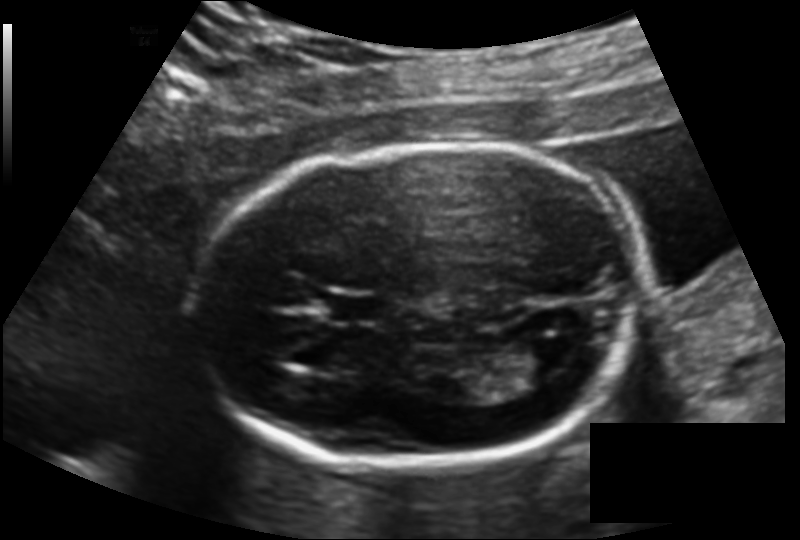
Fetal head ultrasound. Image width: 109.3 mm. Locate the fetal head.

Head: [188,145,644,466]